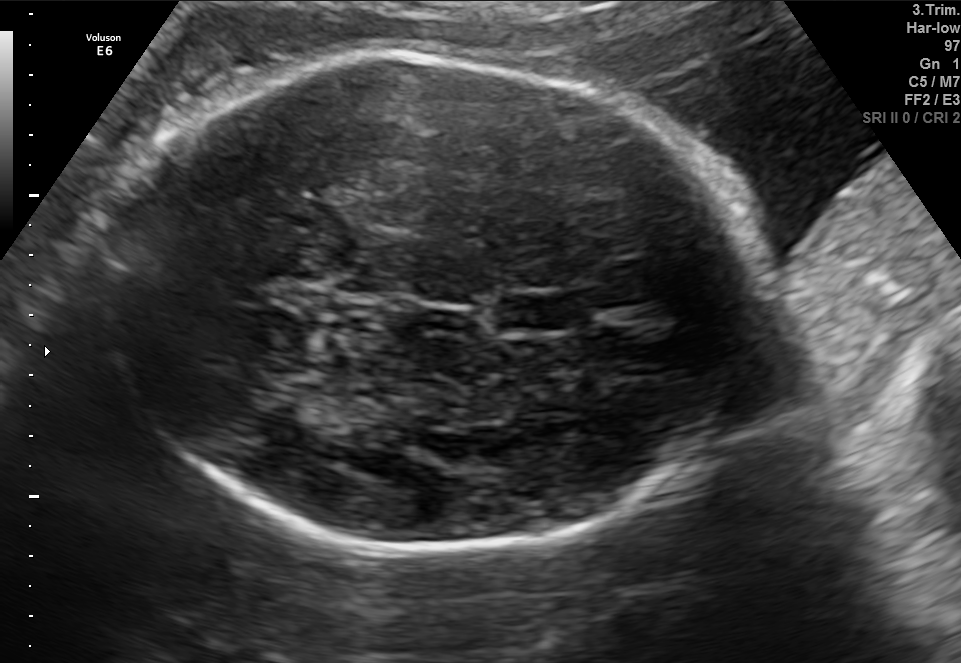
In this fetal brain, trans-thalamic plane, give the bounding box of the cavum septum pellucidum.

[496,294,562,331]